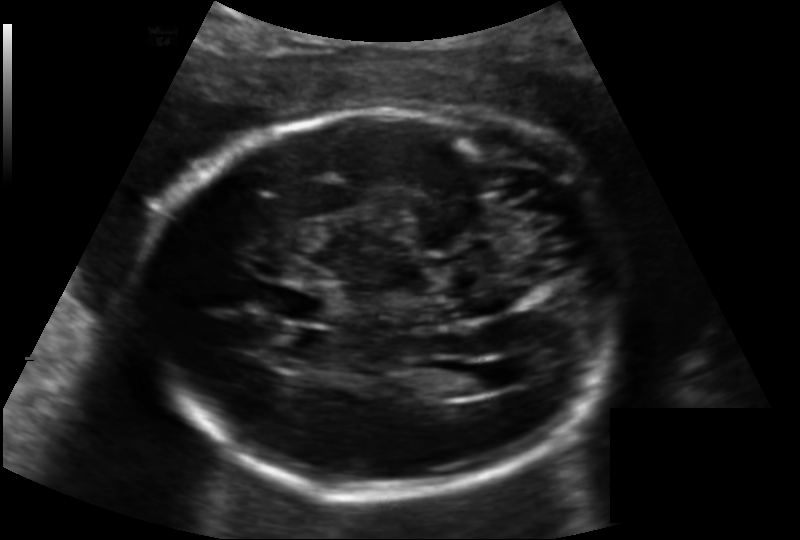
Estimate the fetal head circumference from this 2D ultrasound.

Head circumference: 225.4 mm (image width 126.5 mm).